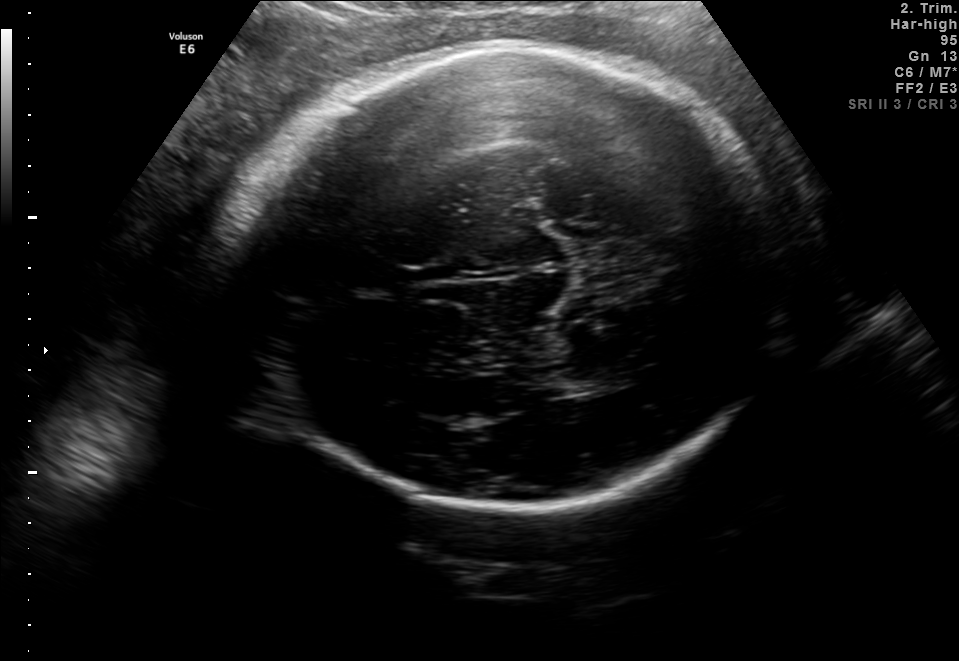
Fetal brain, trans-thalamic plane. Locate the fetal head.

Head: [224,46,785,511]